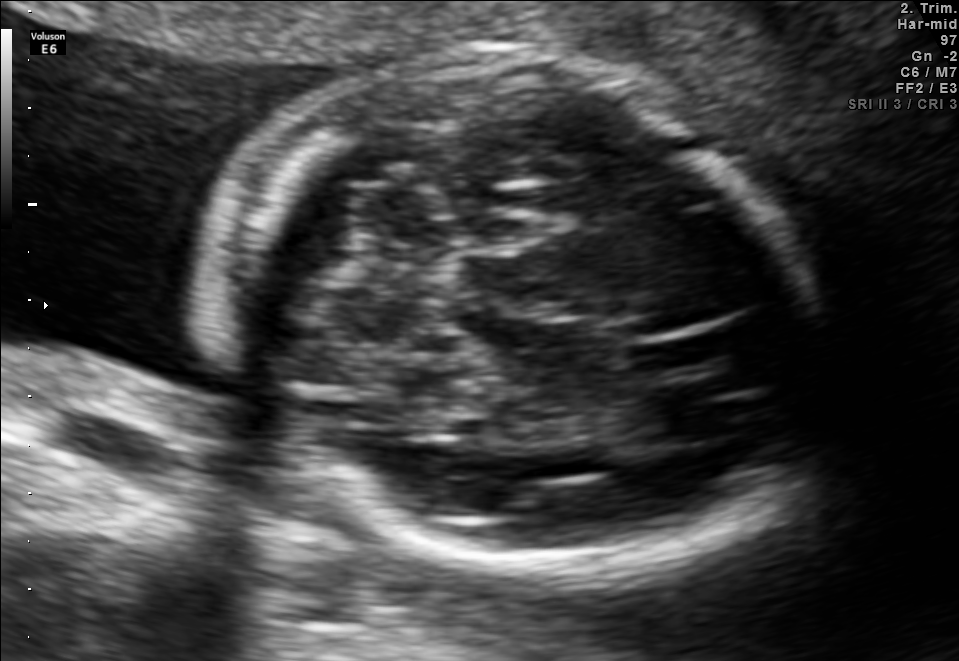
Fetal brain, trans-cerebellum plane. Where is the fetal head?

Head bounding box: [217,54,822,581]